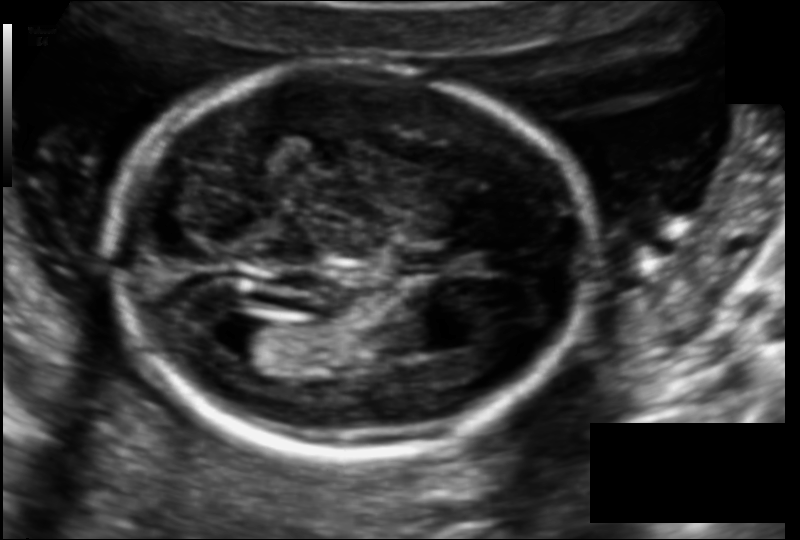
From this fetal ultrasound, estimate the head circumference (image width 91.5 mm).

Head circumference: 160.7 mm.